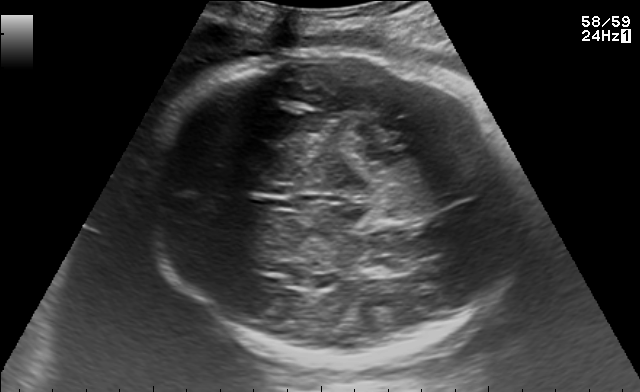
Fetal brain, trans-thalamic plane. Locate the lateral ventricle.

Lateral ventricle: [361,255,407,279]